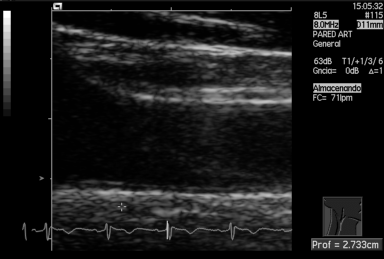
This is a 2D ultrasound frame. Does it show fetal abdomen, fetal brain, fetal femur, fetal thorax, maternal cervix, or other? If it's fetal brain and one of the three standard brain planes (trans-thalamic, trans-cerebellum, trans-ventricular), name which.

Other